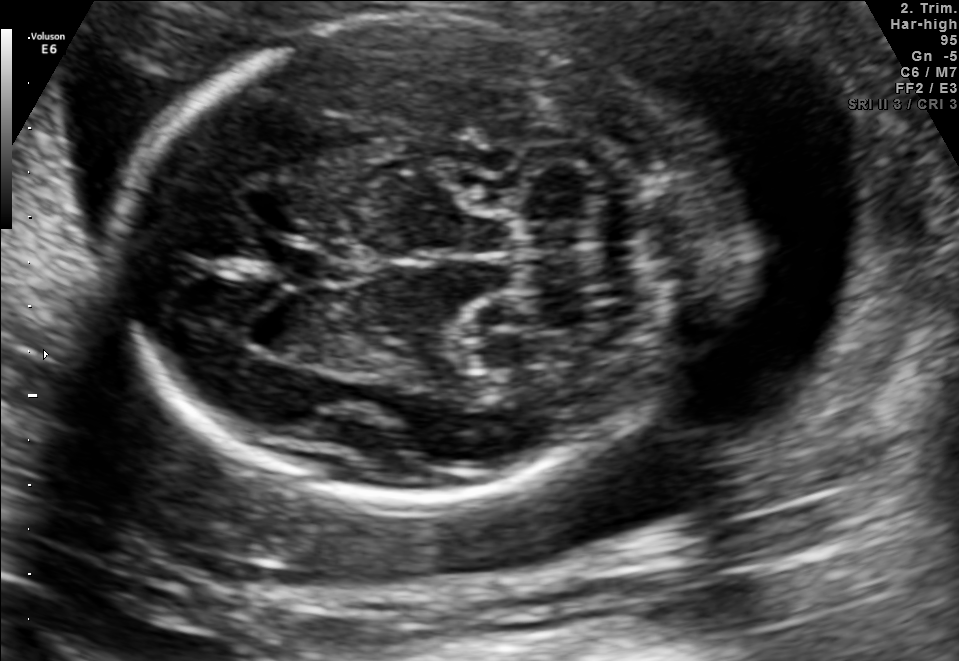
In this fetal brain, trans-cerebellum plane, give the bounding box of the cavum septum pellucidum.

[271,243,340,290]